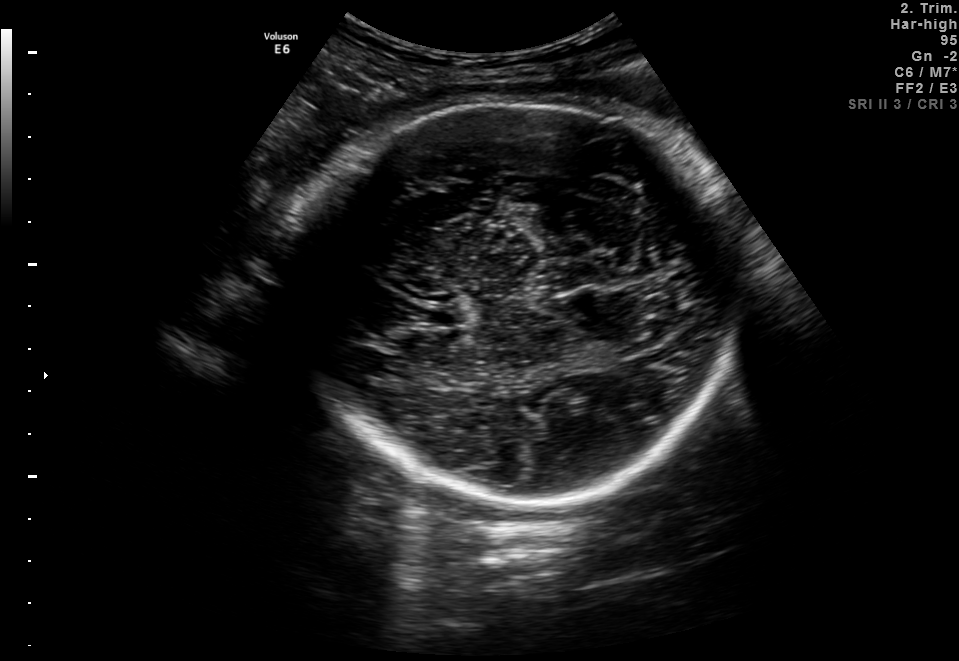
Fetal brain, trans-thalamic plane. Where is the cavum septum pellucidum?

CSP bounding box: [413,301,464,331]